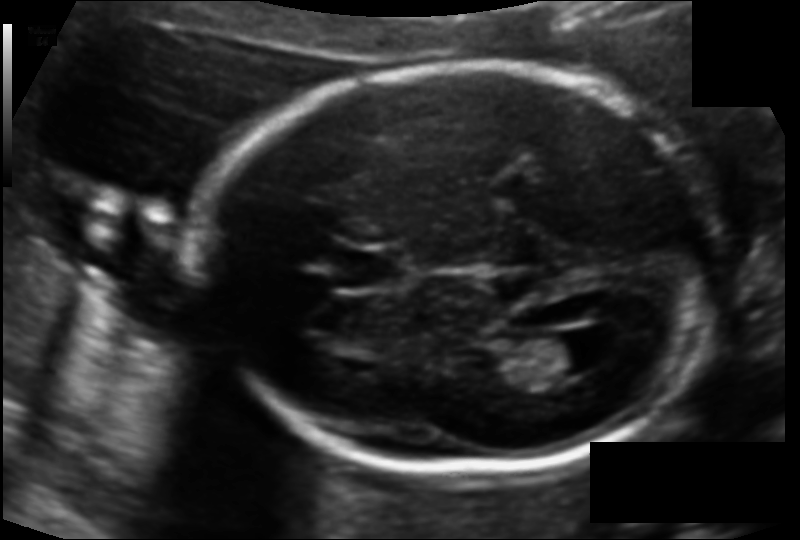
What is the fetal head circumference? Image width is 94.2 mm.

177.4 mm